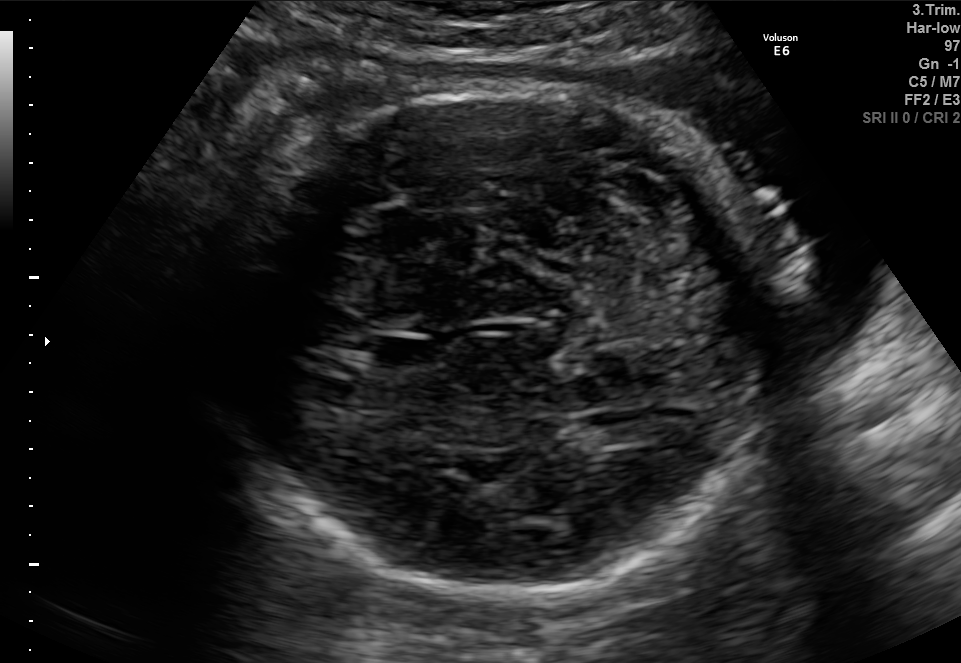
In this fetal brain, trans-cerebellum plane, give the bounding box of the fetal head.

[209,87,780,590]